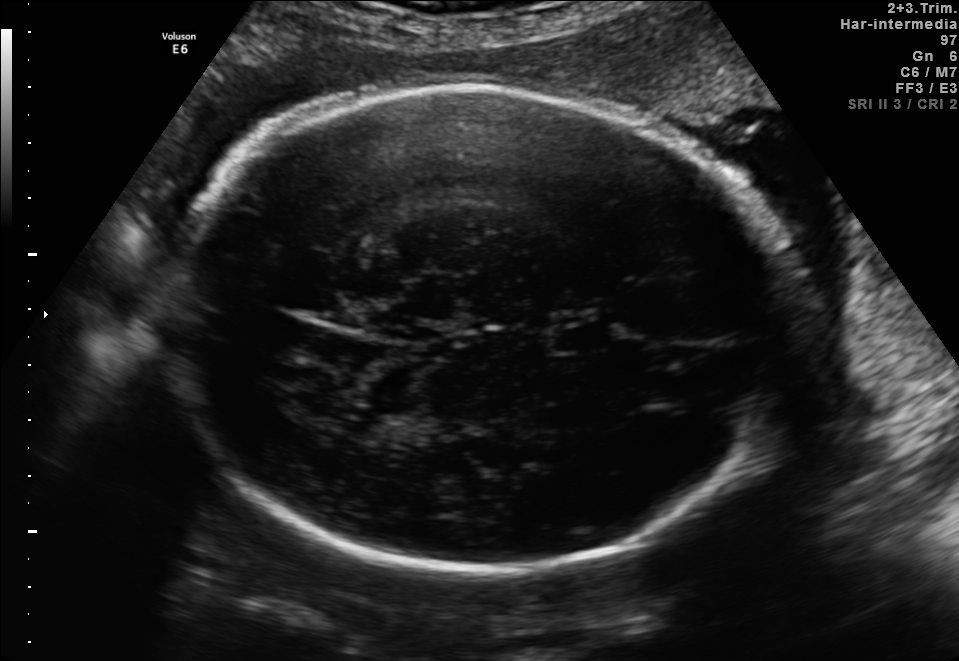
This is a 2D ultrasound frame. Does it show fetal abdomen, fetal brain, fetal femur, fetal thorax, maternal cervix, or other? If it's fetal brain and one of the three standard brain planes (trans-thalamic, trans-cerebellum, trans-ventricular), name which.

Fetal brain (trans-thalamic plane)